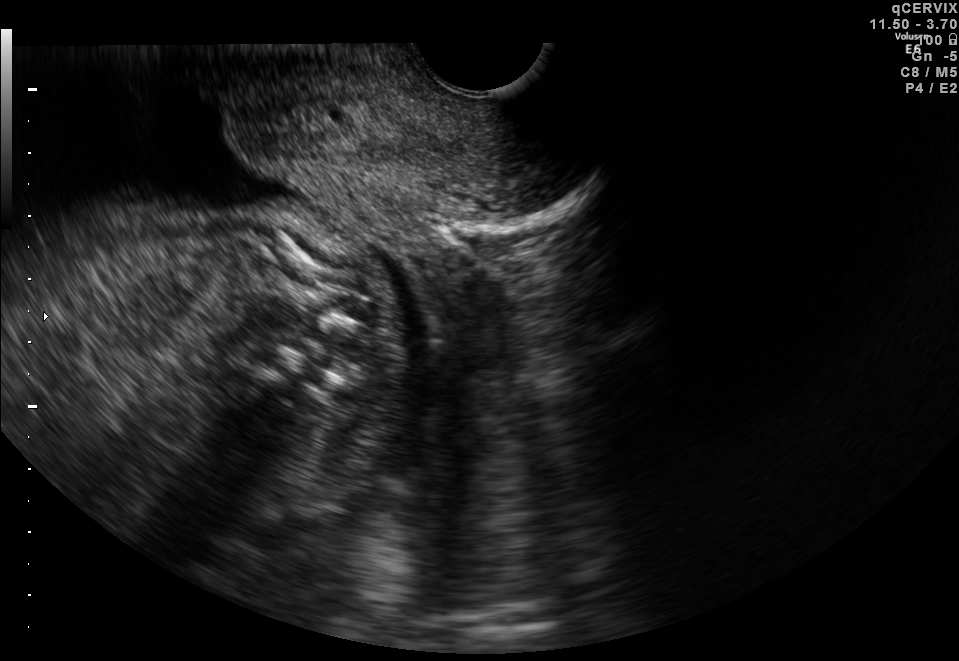
Classify this ultrasound image as one of these — fetal abdomen, fetal brain, fetal femur, fetal thorax, maternal cervix, or other. If it's fetal brain and one of the three standard brain planes (trans-thalamic, trans-cerebellum, trans-ventricular), name which.

Other